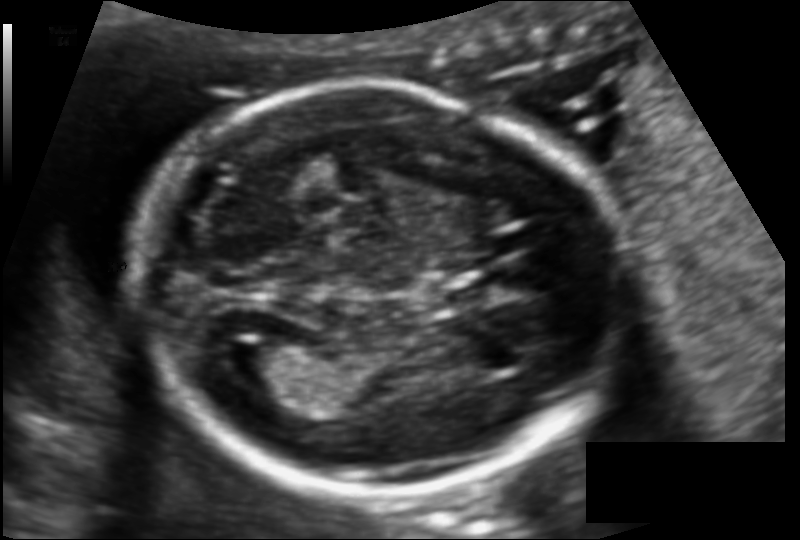
What is the fetal head circumference? Image width is 89.5 mm.

162.3 mm